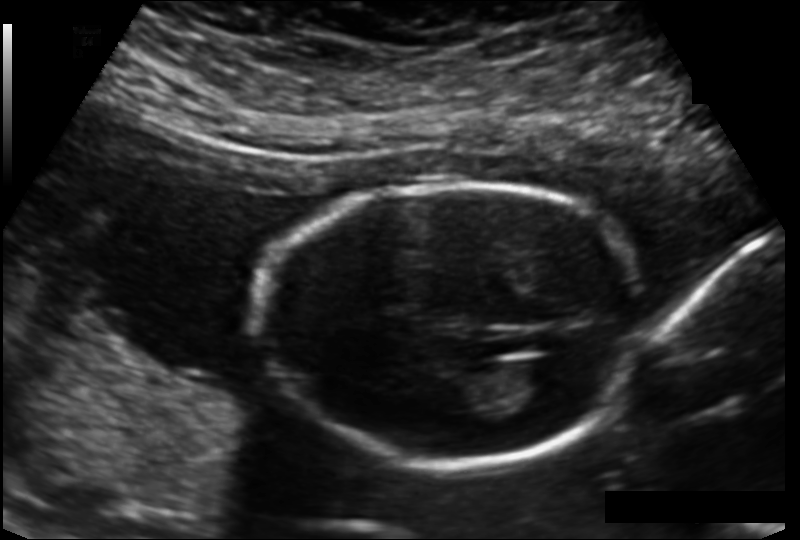
Estimate the fetal head circumference from this 2D ultrasound.

Head circumference: 147.9 mm (image width 107.7 mm).